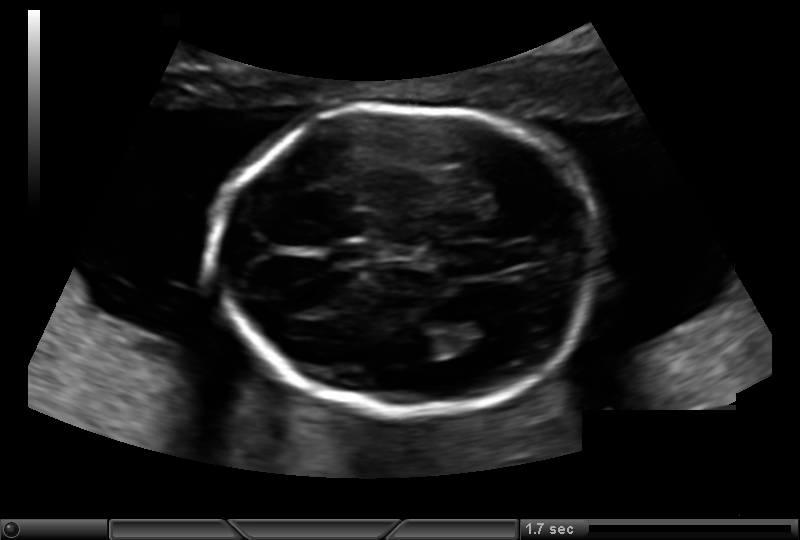
Fetal head ultrasound. Image width: 107.7 mm. Give [x1,y1,x2,y2] bounding boxes for each visible structure among: fetal head, CSP, LV.

Head: [215,106,596,413]
CSP: [334,242,375,263]